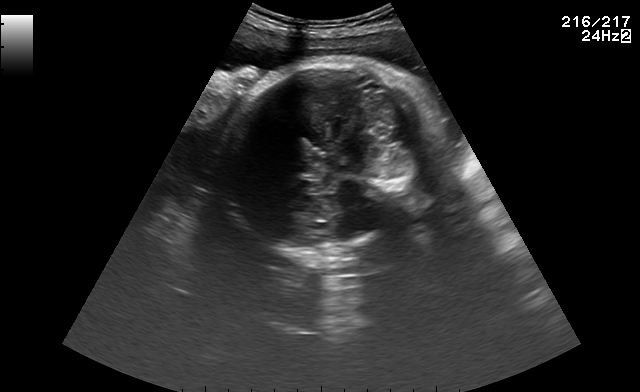
Fetal brain, trans-cerebellum plane. Locate the fetal head and, if visible, the cavum septum pellucidum (CSP) and lateral ventricle (LV). Give bounding boxes as [x1,y1,x2,y2].

Head: [216,62,438,248]